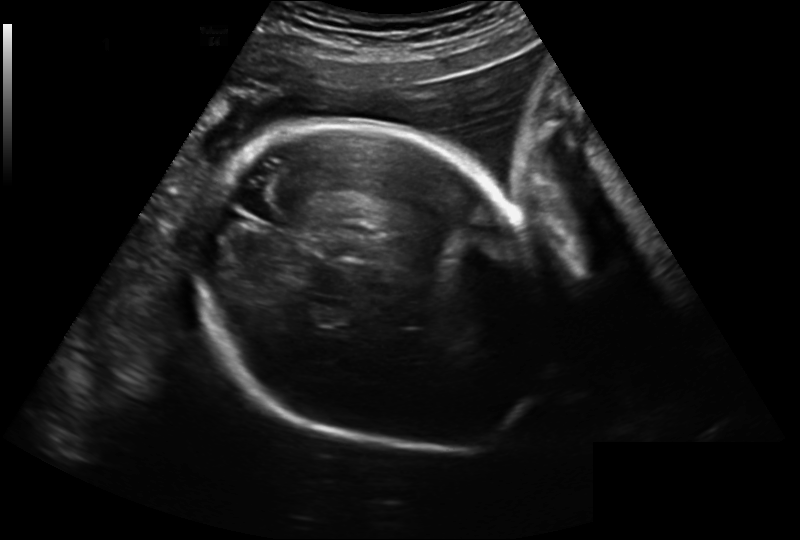
Estimate the fetal head circumference from this 2D ultrasound. Image width: 192.8 mm.

Head circumference: 260.9 mm.